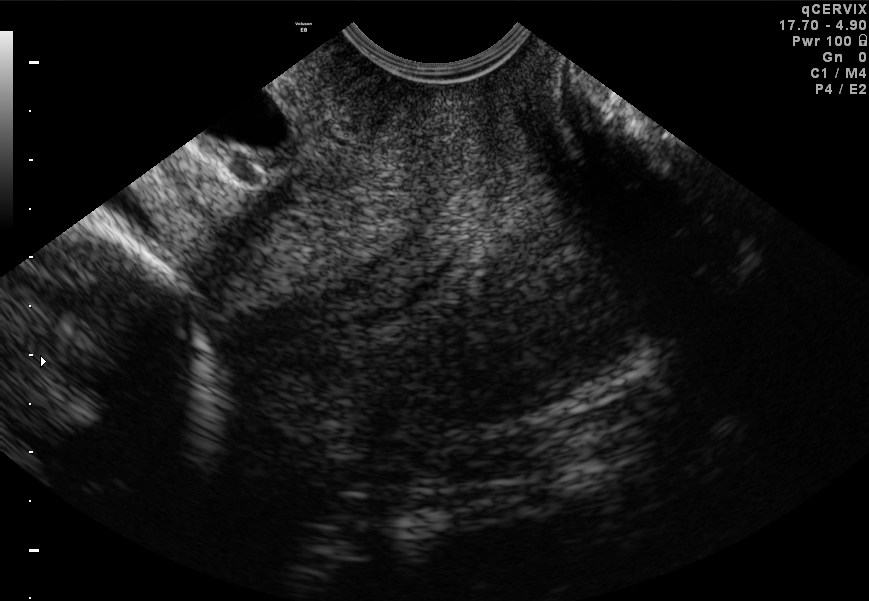
Which standard ultrasound plane is shown: fetal abdomen, fetal brain, fetal femur, fetal thorax, maternal cervix, or other? If it's fetal brain and one of the three standard brain planes (trans-thalamic, trans-cerebellum, trans-ventricular), name which.

Maternal cervix